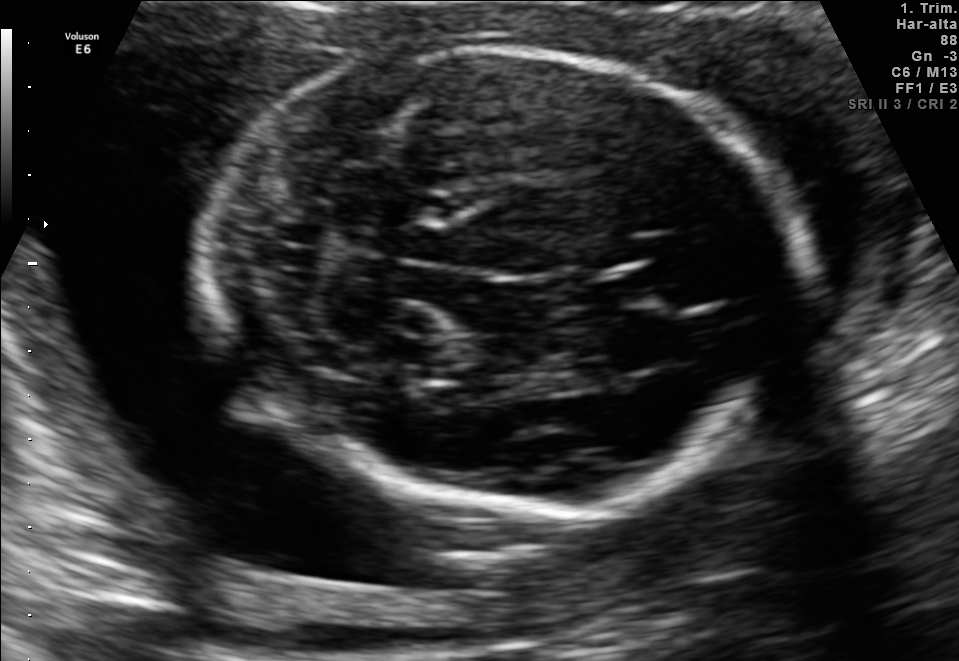
Fetal brain, trans-cerebellum plane. Locate the fetal head and, if visible, the cavum septum pellucidum (CSP) and lateral ventricle (LV). Give bounding boxes as [x1,y1,x2,y2].

Head: [200,50,793,505]
CSP: [587,262,666,312]